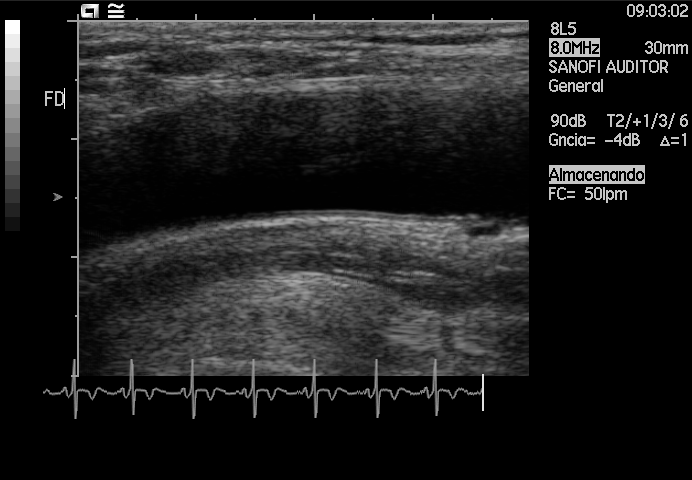
Classify this ultrasound image as one of these — fetal abdomen, fetal brain, fetal femur, fetal thorax, maternal cervix, or other. If it's fetal brain and one of the three standard brain planes (trans-thalamic, trans-cerebellum, trans-ventricular), name which.

Other